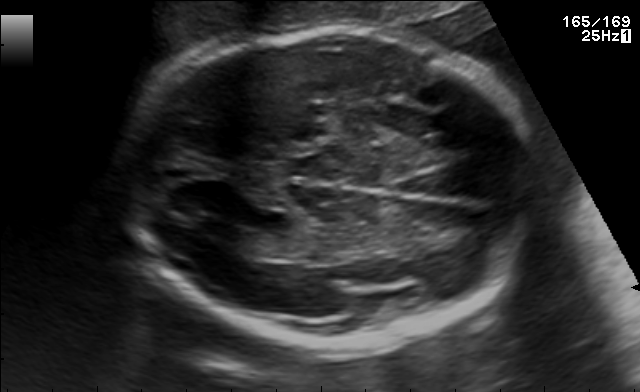
Which standard ultrasound plane is shown: fetal abdomen, fetal brain, fetal femur, fetal thorax, maternal cervix, or other? If it's fetal brain and one of the three standard brain planes (trans-thalamic, trans-cerebellum, trans-ventricular), name which.

Fetal brain (trans-ventricular plane)